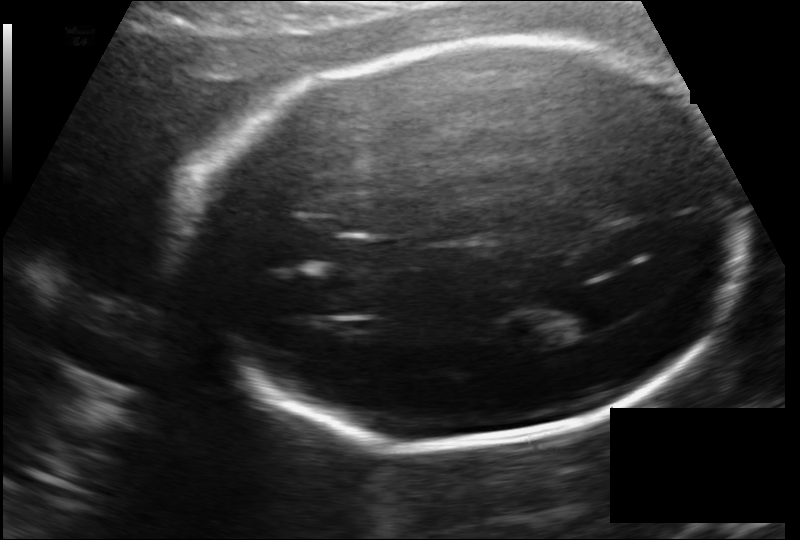
Estimate the fetal head circumference from this 2D ultrasound. Image width: 112.6 mm.

Head circumference: 225.8 mm.